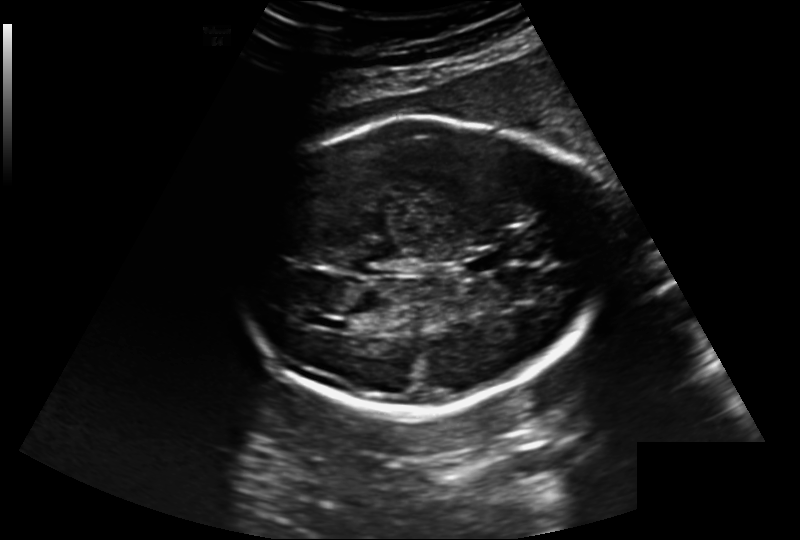
What is the fetal head circumference? Image width is 175.6 mm.

241.7 mm